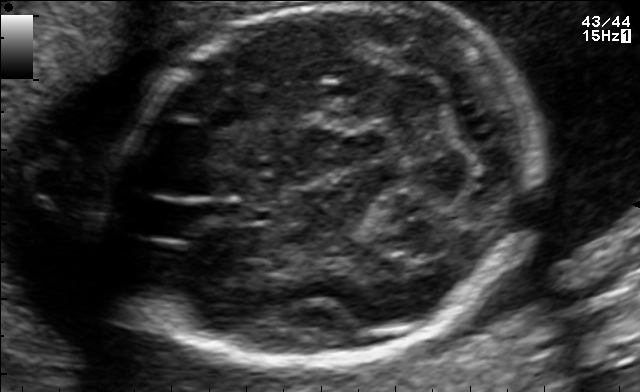
Fetal brain, trans-cerebellum plane. Where is the fetal head?

Head bounding box: [111,3,545,364]